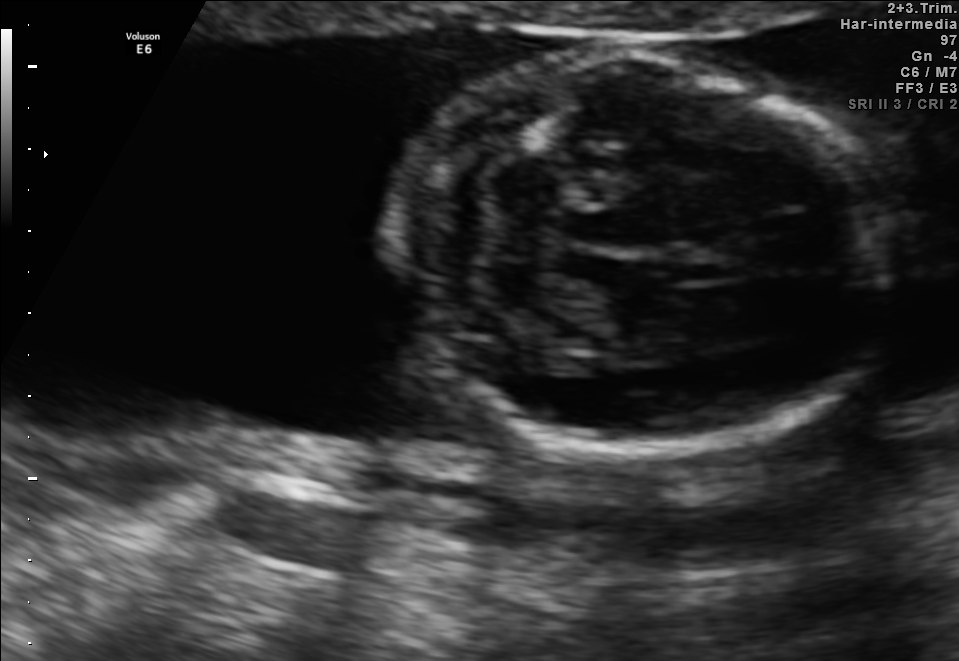
In this fetal brain, trans-cerebellum plane, give bounding boxes for the head outline, cavum septum pellucidum (CSP), and lateral ventricle (LV), where visible.

Head: [393,51,892,458]